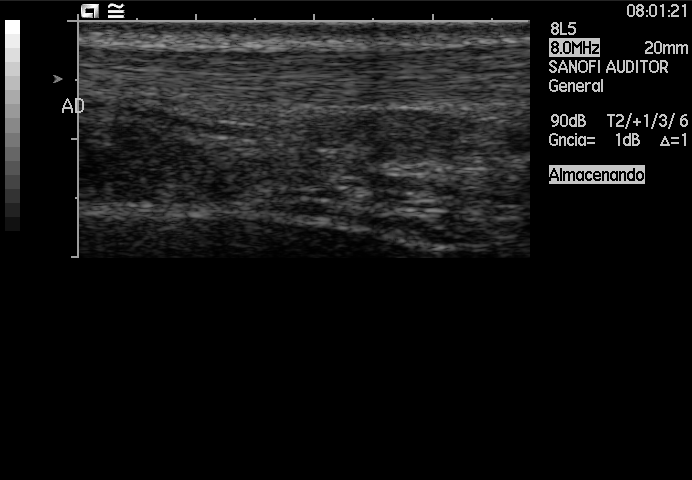
This is a 2D ultrasound frame. Does it show fetal abdomen, fetal brain, fetal femur, fetal thorax, maternal cervix, or other? If it's fetal brain and one of the three standard brain planes (trans-thalamic, trans-cerebellum, trans-ventricular), name which.

Other